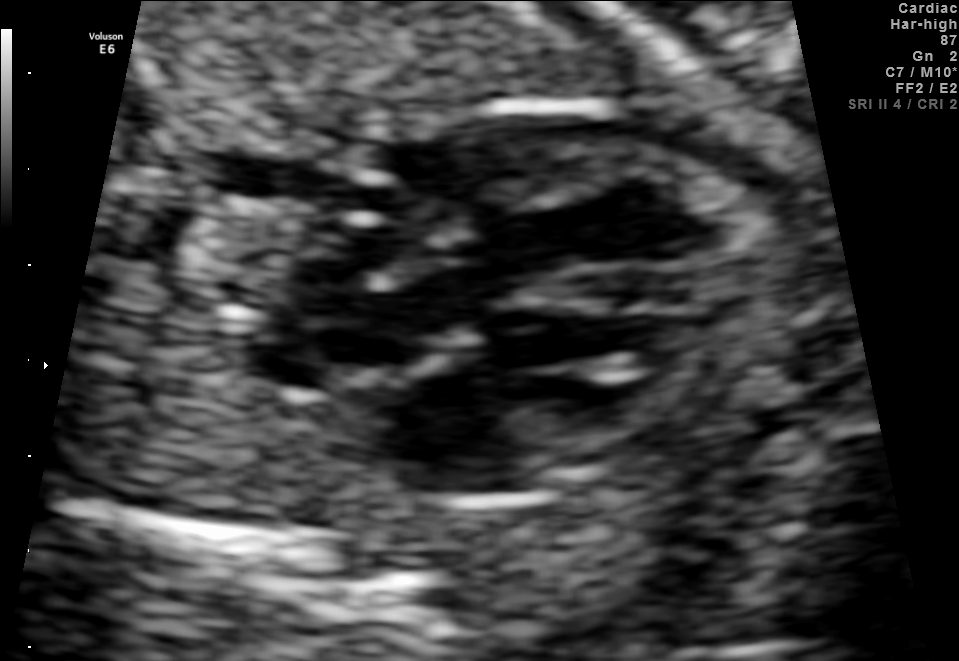
Classify this ultrasound image as one of these — fetal abdomen, fetal brain, fetal femur, fetal thorax, maternal cervix, or other. If it's fetal brain and one of the three standard brain planes (trans-thalamic, trans-cerebellum, trans-ventricular), name which.

Fetal thorax